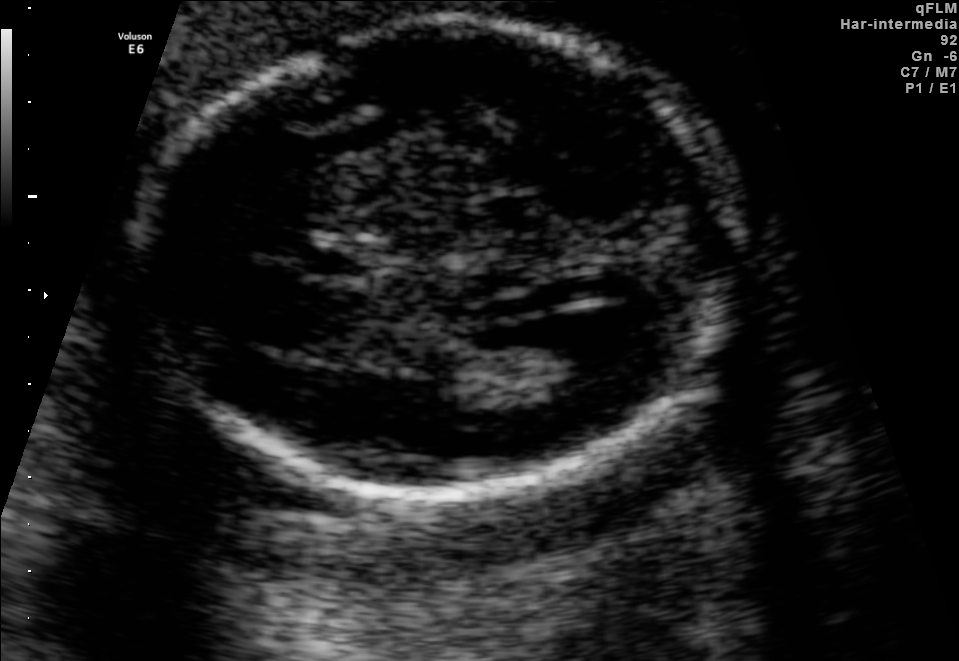
Fetal brain, trans-ventricular plane. Locate the cavum septum pellucidum.

CSP: [299,241,374,284]